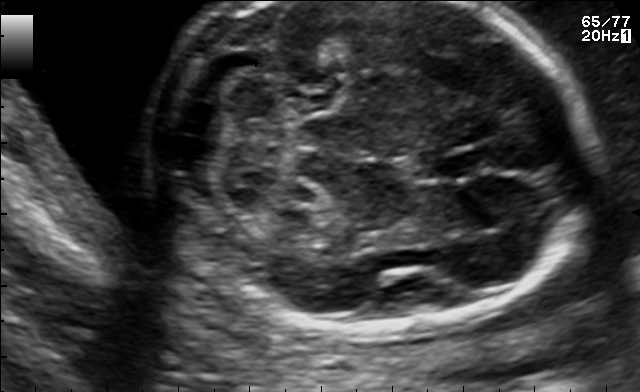
In this fetal brain, trans-cerebellum plane, give the bounding box of the fetal head.

[148,2,595,336]